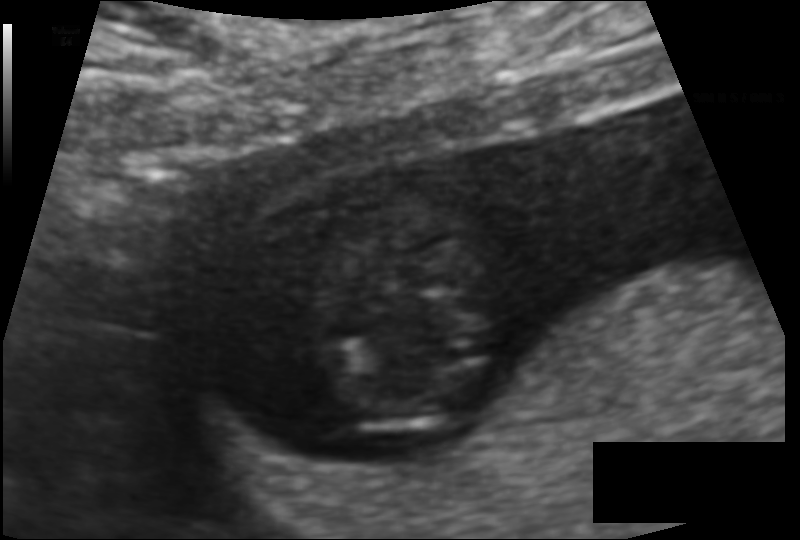
Estimate the fetal head circumference from this 2D ultrasound. Image width: 75.5 mm.

Head circumference: 64.5 mm.